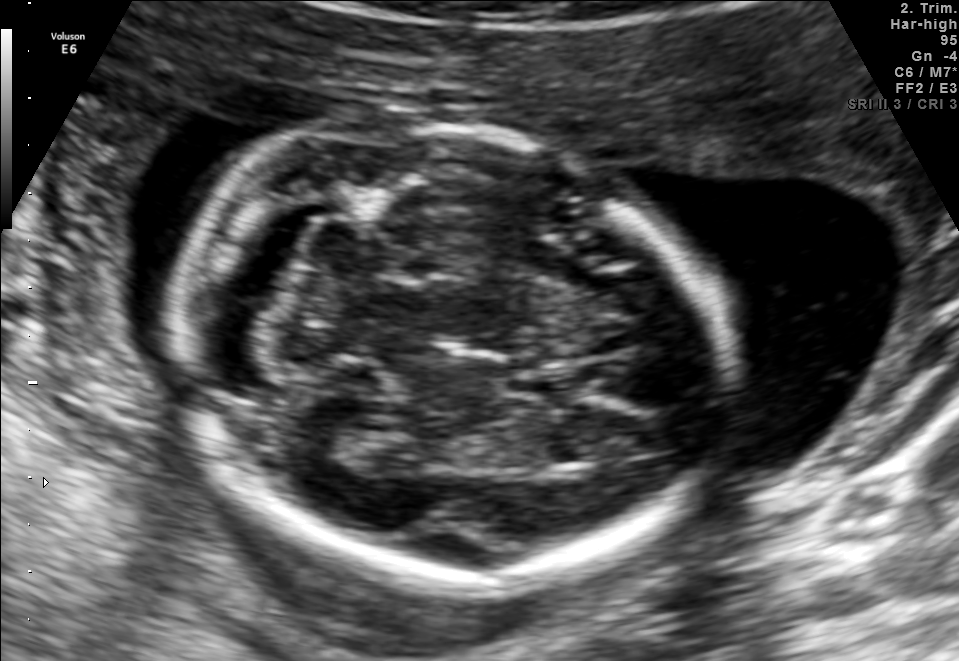
In this fetal brain, trans-cerebellum plane, give the bounding box of the fetal head.

[173,121,732,584]